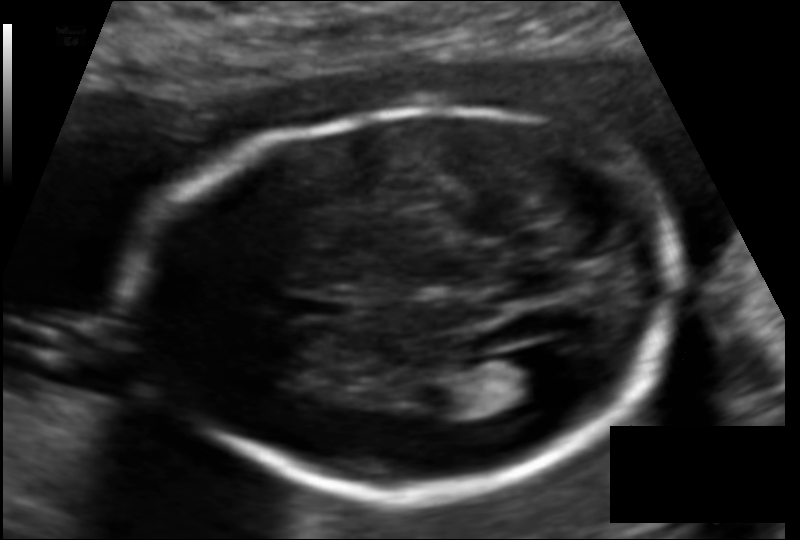
Fetal head ultrasound. Image width: 91.1 mm. Locate the fetal head and, if visible, the cavum septum pellucidum (CSP) and lateral ventricle (LV). Give bounding boxes as [x1,y1,x2,y2].

Head: [158,109,680,492]
CSP: [289,293,350,319]
Lateral ventricle: [481,344,561,413]